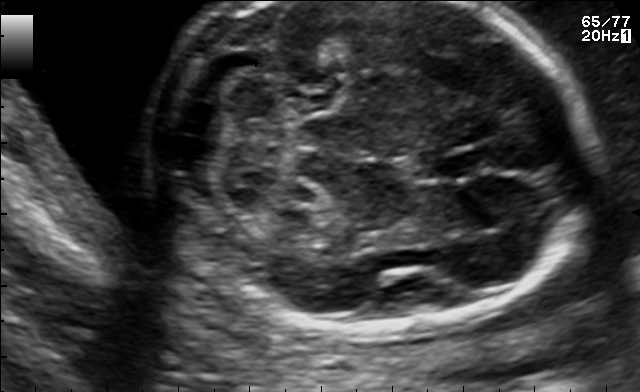
Fetal brain, trans-cerebellum plane. Locate the cavum septum pellucidum.

CSP: [432,143,494,185]